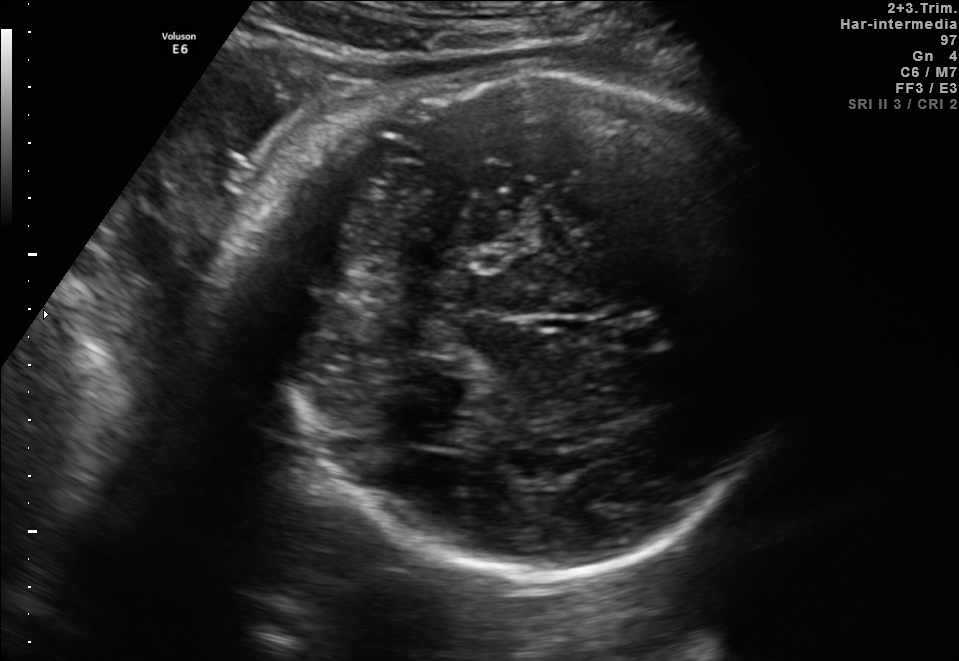
Fetal brain, trans-cerebellum plane. Give [x1,y1,x2,y2] bounding boxes for each visible structure among: fetal head, CSP, LV.

Head: [270,64,789,579]
CSP: [602,313,667,356]